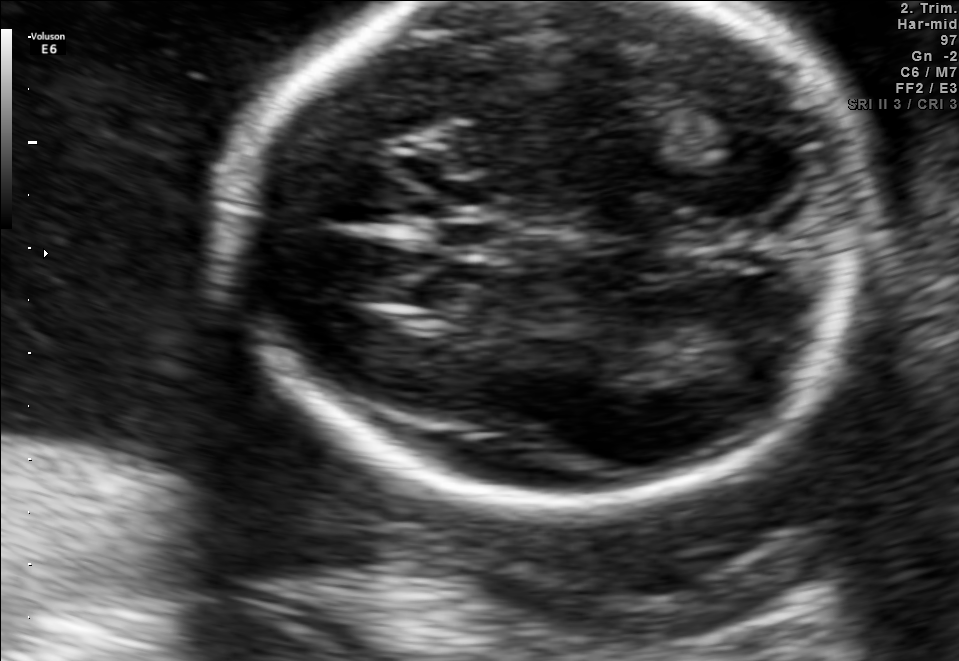
Fetal brain, trans-thalamic plane. Give [x1,y1,x2,y2] bounding boxes for each visible structure among: fetal head, CSP, LV.

Head: [222,2,867,503]
CSP: [436,221,504,252]